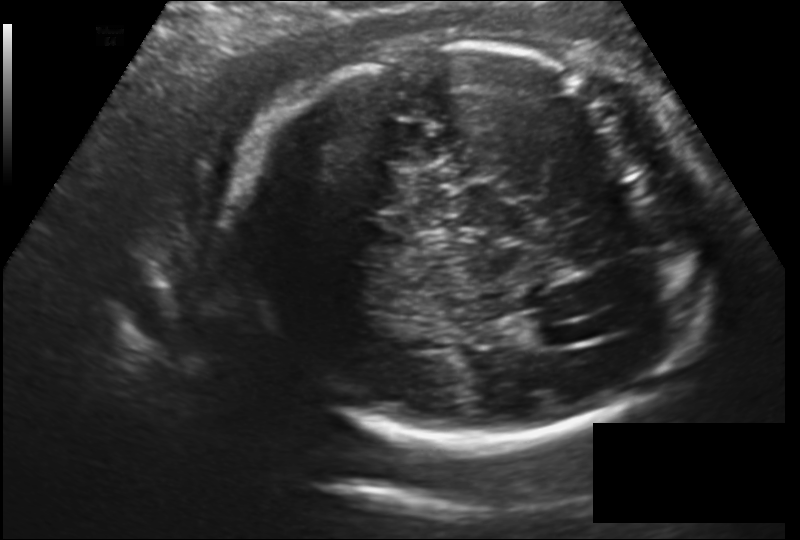
Fetal head ultrasound. Image width: 142.0 mm. Where is the fetal head?

Head bounding box: [234,43,712,444]